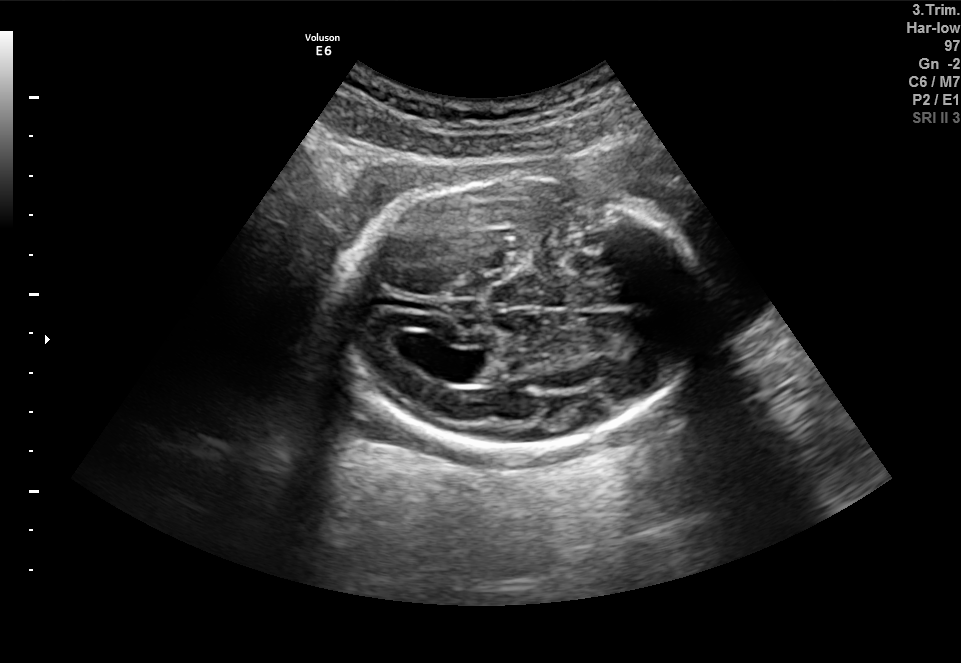
Fetal brain, trans-ventricular plane. Locate the fetal head and, if visible, the cavum septum pellucidum (CSP) and lateral ventricle (LV). Give bounding boxes as [x1,y1,x2,y2].

Head: [332,174,709,455]